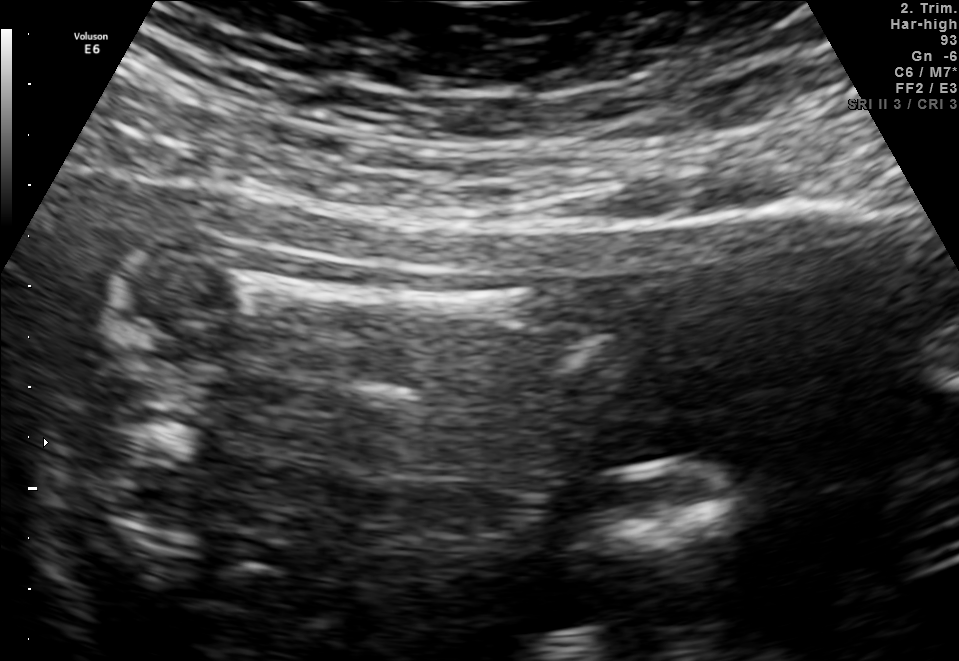
Identify the standard plane in this ultrasound image: fetal abdomen, fetal brain, fetal femur, fetal thorax, maternal cervix, or other. If it's fetal brain and one of the three standard brain planes (trans-thalamic, trans-cerebellum, trans-ventricular), name which.

Fetal femur